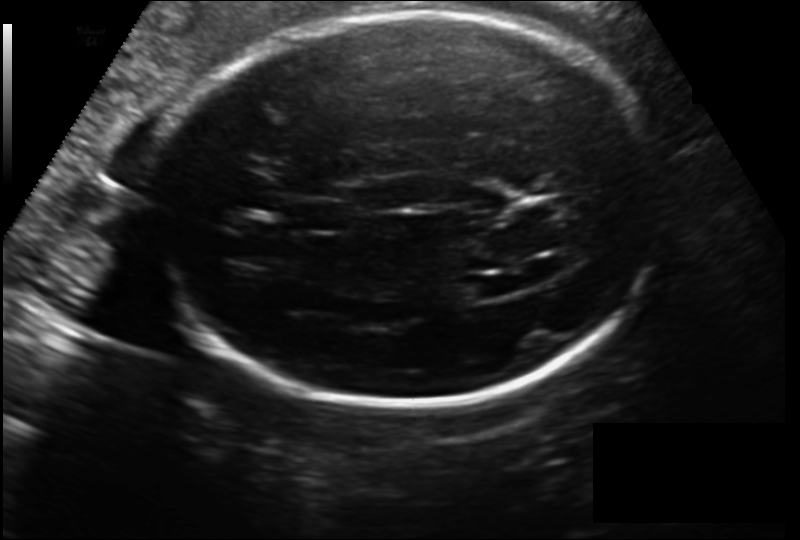
In this fetal head ultrasound, give the bounding box of the cavum septum pellucidum. Image width: 149.1 mm.

[291,198,351,235]